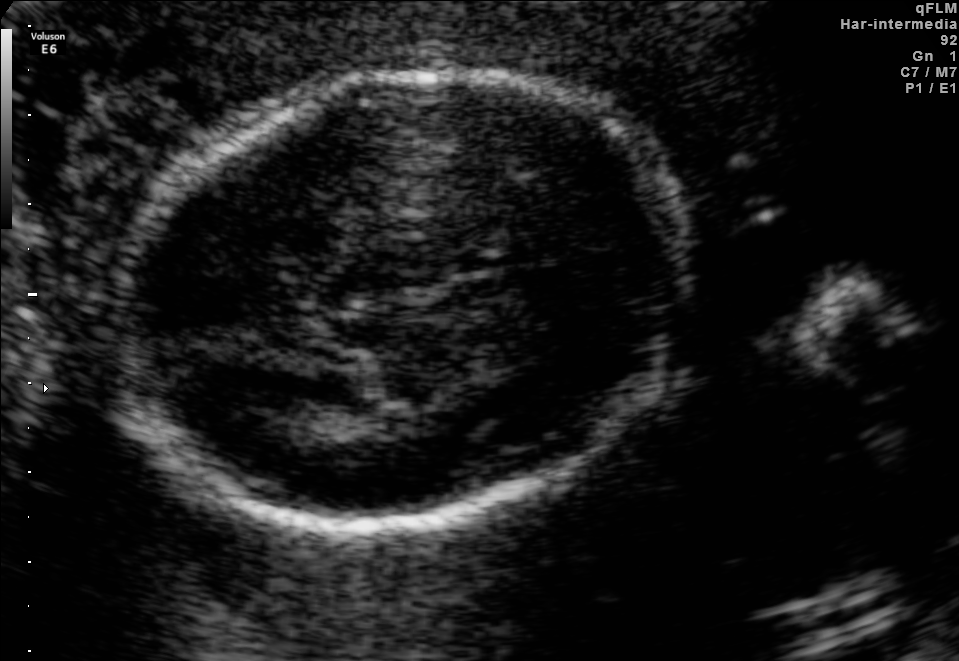
Fetal brain, trans-thalamic plane. Where is the fetal head?

Head bounding box: [119,74,688,531]